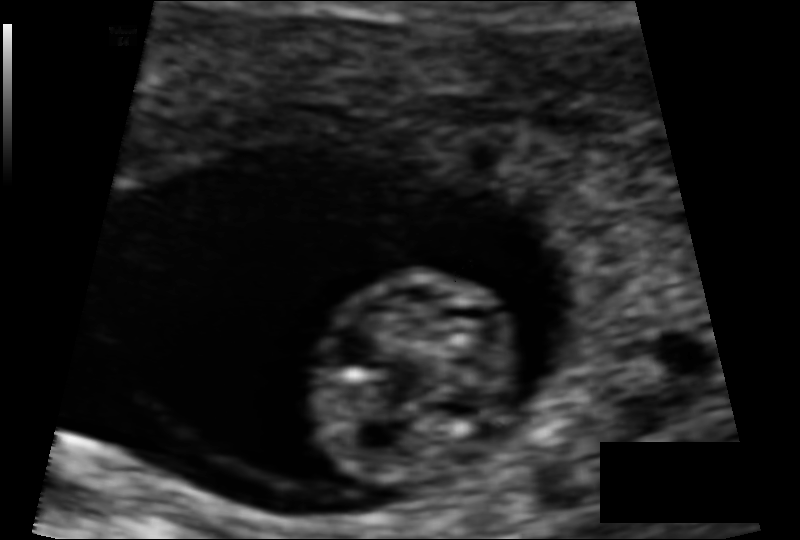
Fetal head ultrasound. Image width: 55.3 mm. Locate the fetal head and, if visible, the cavum septum pellucidum (CSP) and lateral ventricle (LV). Give bounding boxes as [x1,y1,x2,y2].

Head: [310,269,523,485]